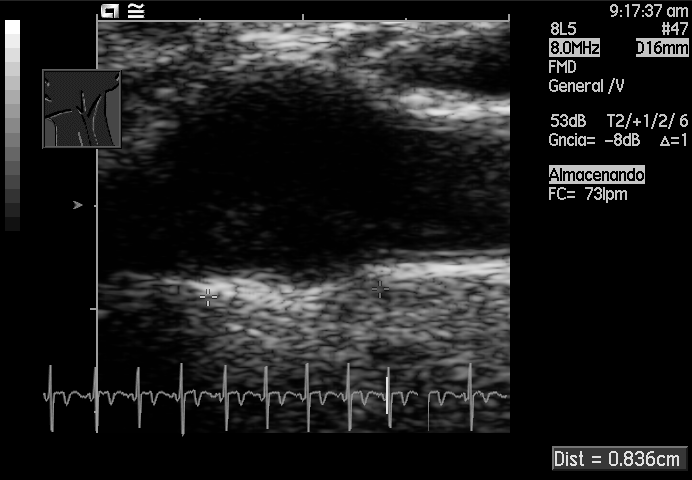
Classify this ultrasound image as one of these — fetal abdomen, fetal brain, fetal femur, fetal thorax, maternal cervix, or other. If it's fetal brain and one of the three standard brain planes (trans-thalamic, trans-cerebellum, trans-ventricular), name which.

Other